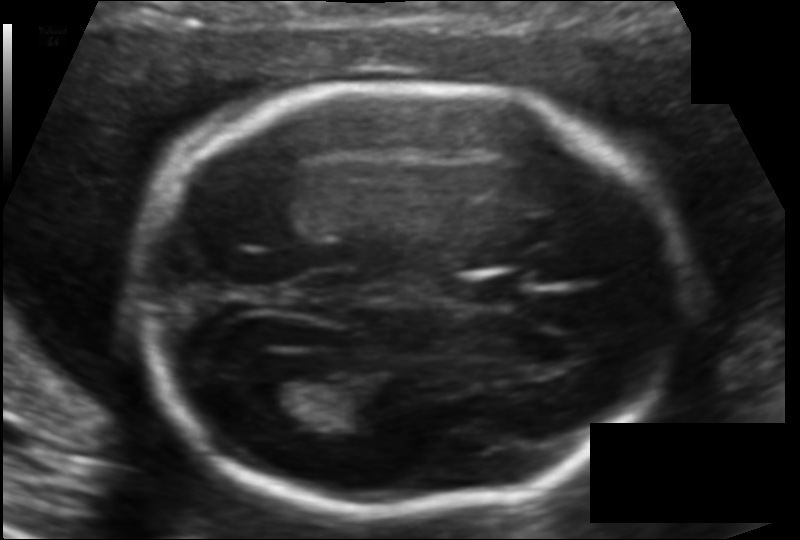
Estimate the fetal head circumference from this 2D ultrasound. Image width: 94.1 mm.

Head circumference: 186.6 mm.